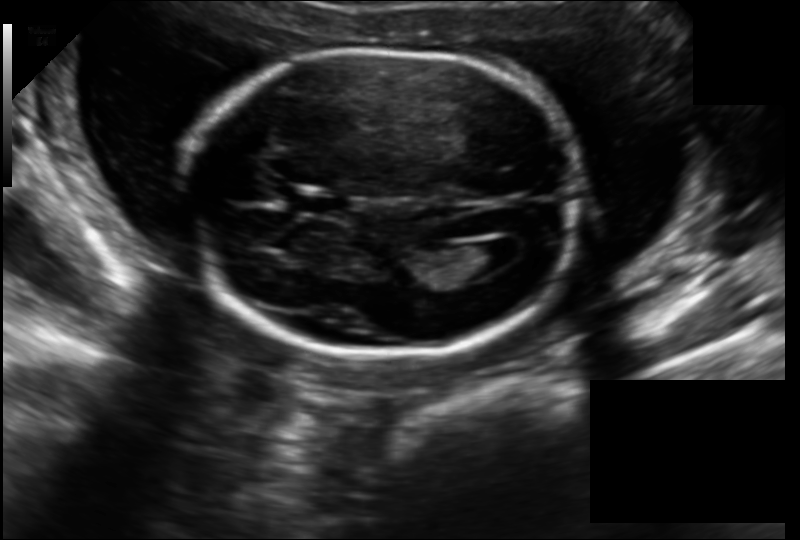
Fetal head ultrasound. Image width: 125.8 mm. Give [x1,y1,x2,y2] bounding boxes for each visible structure among: fetal head, CSP, LV.

Head: [182,47,581,359]
CSP: [290,191,351,218]
Lateral ventricle: [455,231,519,280]